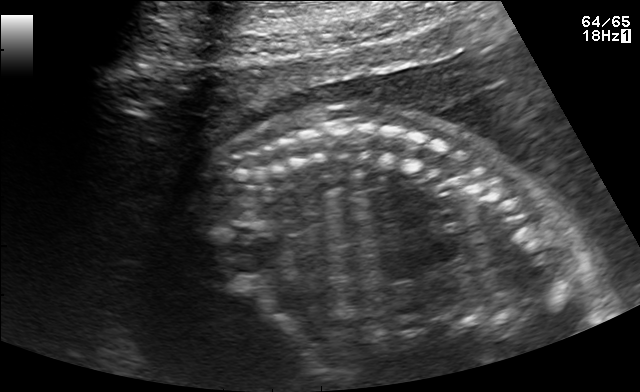
Identify the standard plane in this ultrasound image: fetal abdomen, fetal brain, fetal femur, fetal thorax, maternal cervix, or other. If it's fetal brain and one of the three standard brain planes (trans-thalamic, trans-cerebellum, trans-ventricular), name which.

Other